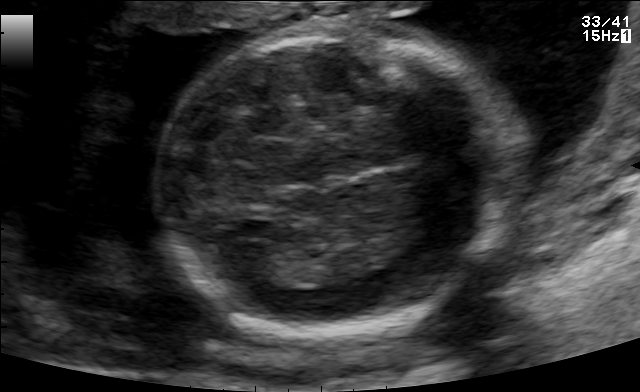
In this fetal brain, trans-thalamic plane, give the bounding box of the fetal head.

[163,27,503,337]